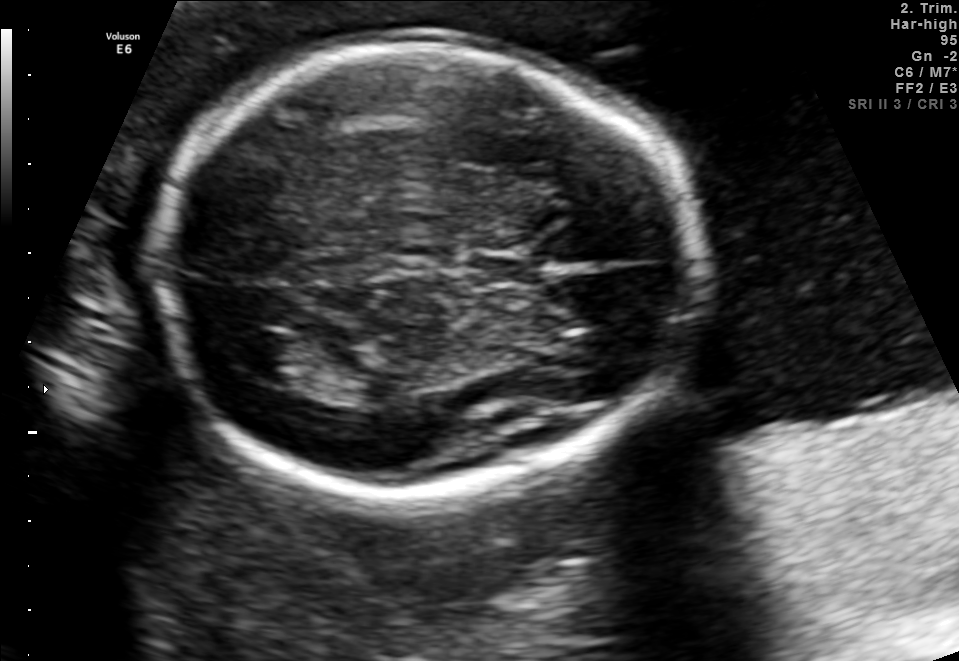
Fetal brain, trans-thalamic plane. Locate the fetal head and, if visible, the cavum septum pellucidum (CSP) and lateral ventricle (LV). Give bounding boxes as [x1,y1,x2,y2].

Head: [151,41,698,496]
CSP: [471,252,535,285]
Lateral ventricle: [217,320,303,386]